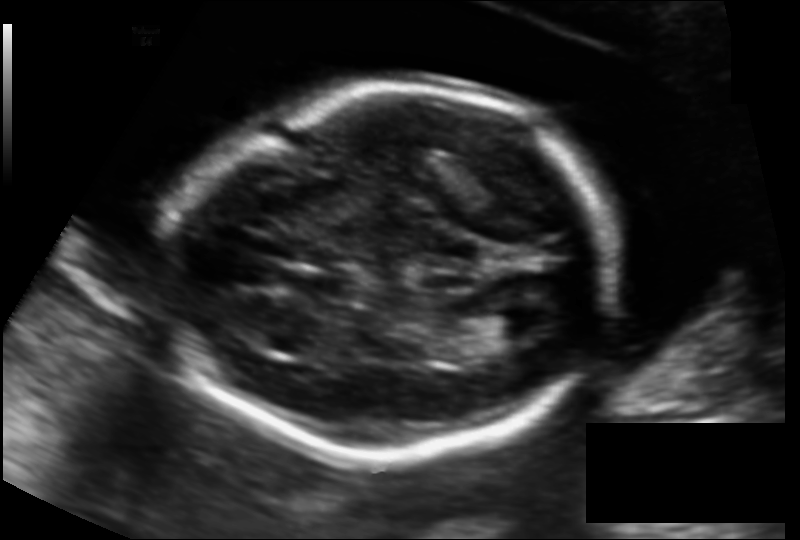
From this fetal ultrasound, estimate the head circumference (image width 105.0 mm).

Head circumference: 174.3 mm.